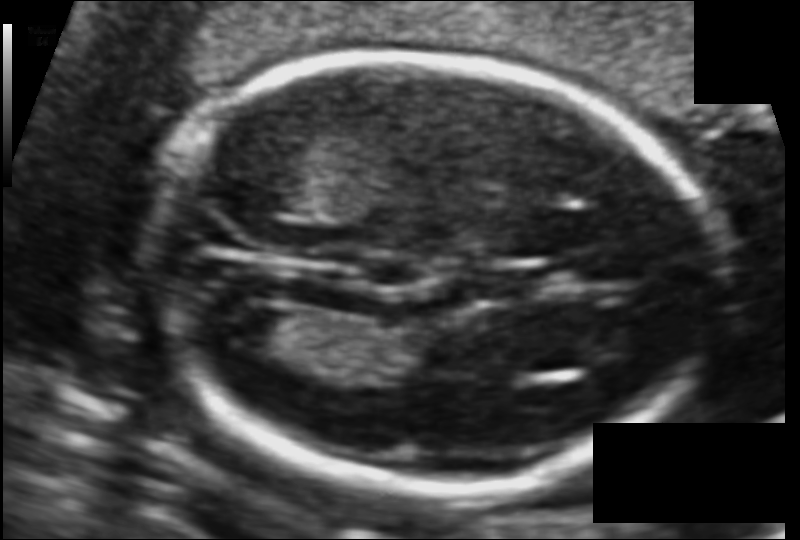
In this fetal head ultrasound, give the bounding box of the lateral ventricle. Image width: 75.8 mm.

[212,298,300,360]